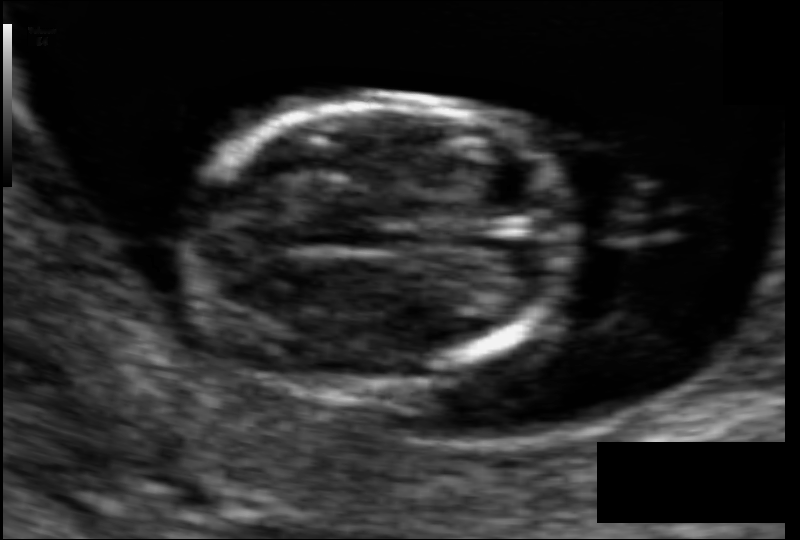
Fetal head ultrasound. Image width: 52.8 mm. Locate the fetal head and, if visible, the cavum septum pellucidum (CSP) and lateral ventricle (LV). Give bounding boxes as [x1,y1,x2,y2].

Head: [188,100,574,383]